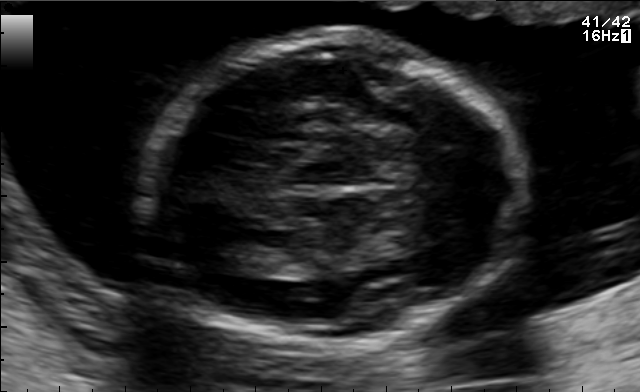
This is a 2D ultrasound frame. Does it show fetal abdomen, fetal brain, fetal femur, fetal thorax, maternal cervix, or other? If it's fetal brain and one of the three standard brain planes (trans-thalamic, trans-cerebellum, trans-ventricular), name which.

Fetal brain (trans-thalamic plane)